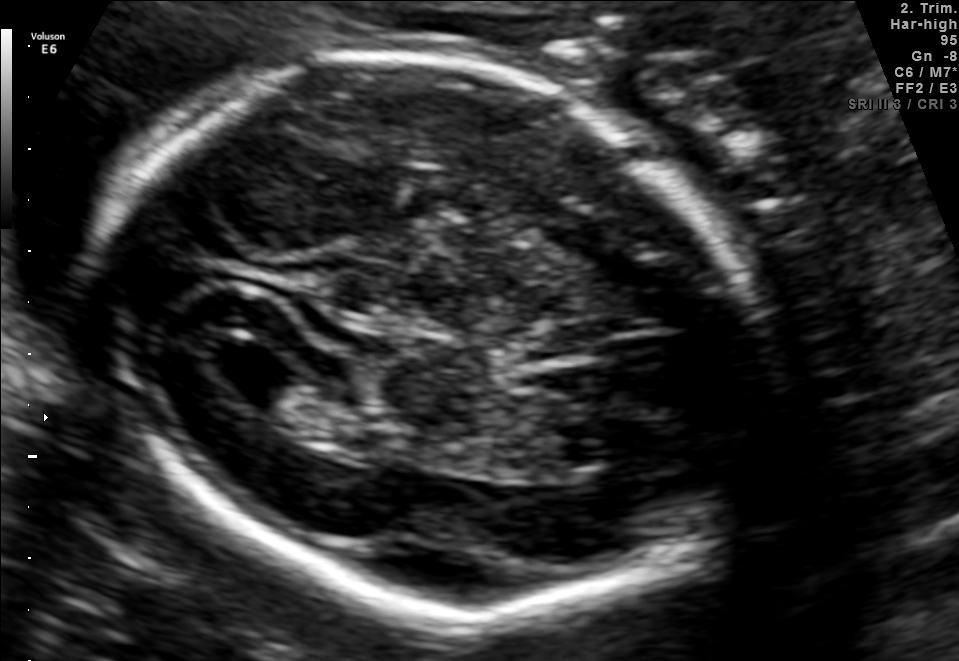
In this fetal brain, trans-ventricular plane, give the bounding box of the fetal head.

[83,41,788,638]